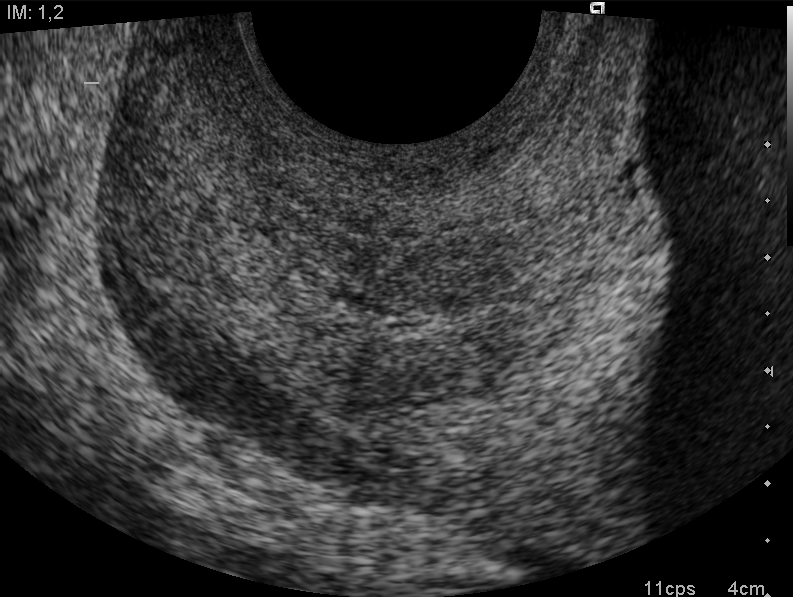
This is a 2D ultrasound frame. Does it show fetal abdomen, fetal brain, fetal femur, fetal thorax, maternal cervix, or other? If it's fetal brain and one of the three standard brain planes (trans-thalamic, trans-cerebellum, trans-ventricular), name which.

Maternal cervix